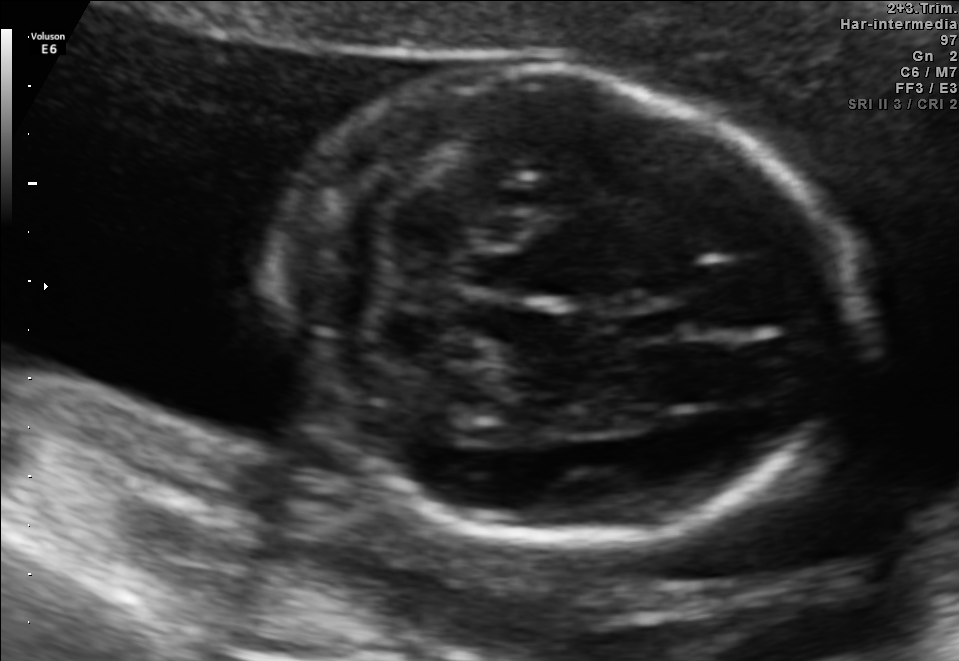
Fetal brain, trans-cerebellum plane. Locate the fetal head and, if visible, the cavum septum pellucidum (CSP) and lateral ventricle (LV). Give bounding boxes as [x1,y1,x2,y2].

Head: [271,68,858,529]
CSP: [621,299,693,345]